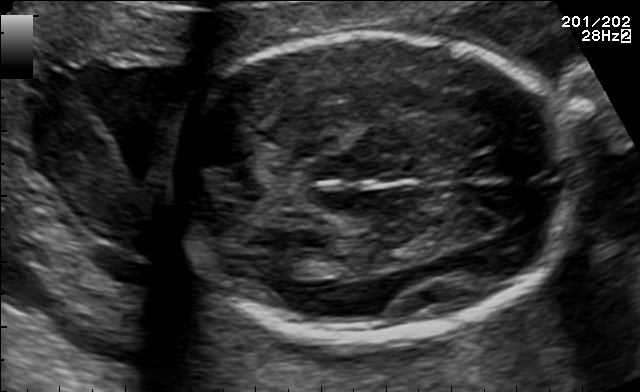
Fetal brain, trans-thalamic plane. Locate the fetal head.

Head: [163,34,575,338]